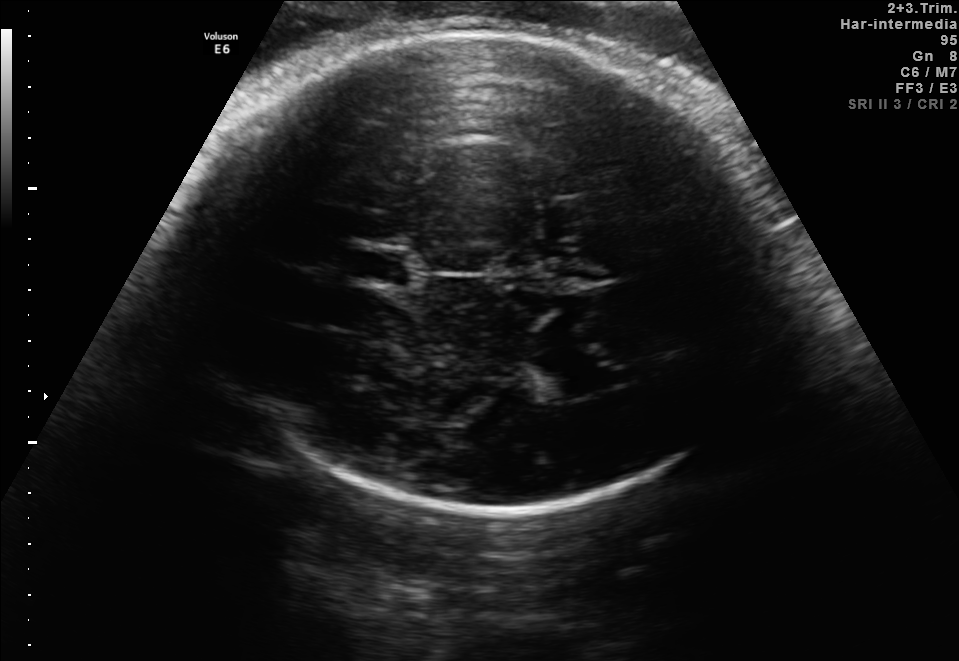
Fetal brain, trans-thalamic plane. Locate the fetal head and, if visible, the cavum septum pellucidum (CSP) and lateral ventricle (LV). Give bounding boxes as [x1,y1,x2,y2].

Head: [179,32,782,513]
CSP: [353,246,411,288]
Lateral ventricle: [525,343,605,407]